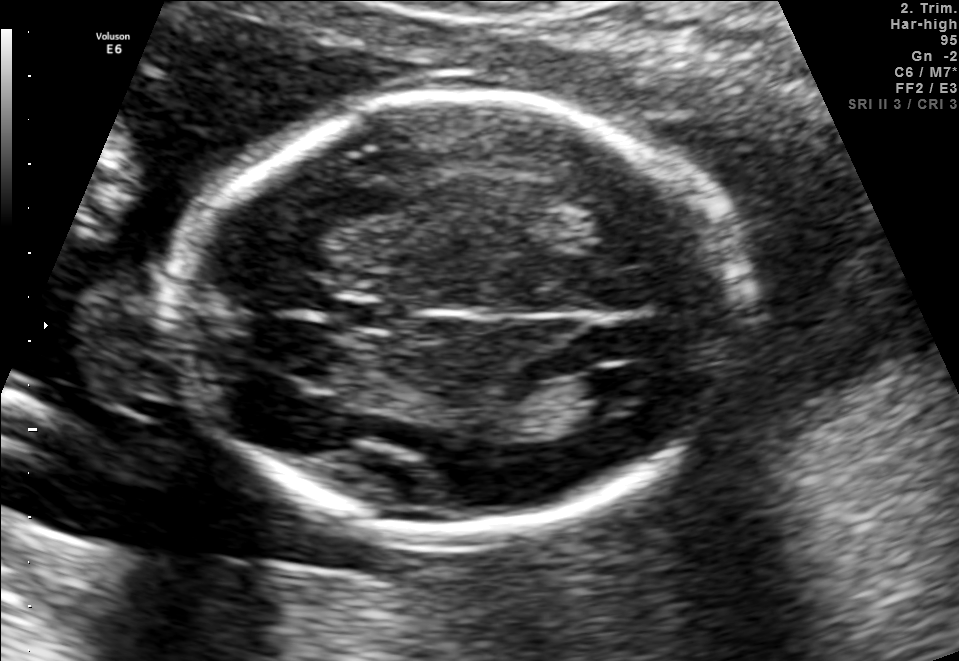
Fetal brain, trans-ventricular plane. Where is the lateral ventricle?

Lateral ventricle bounding box: [577,360,664,417]